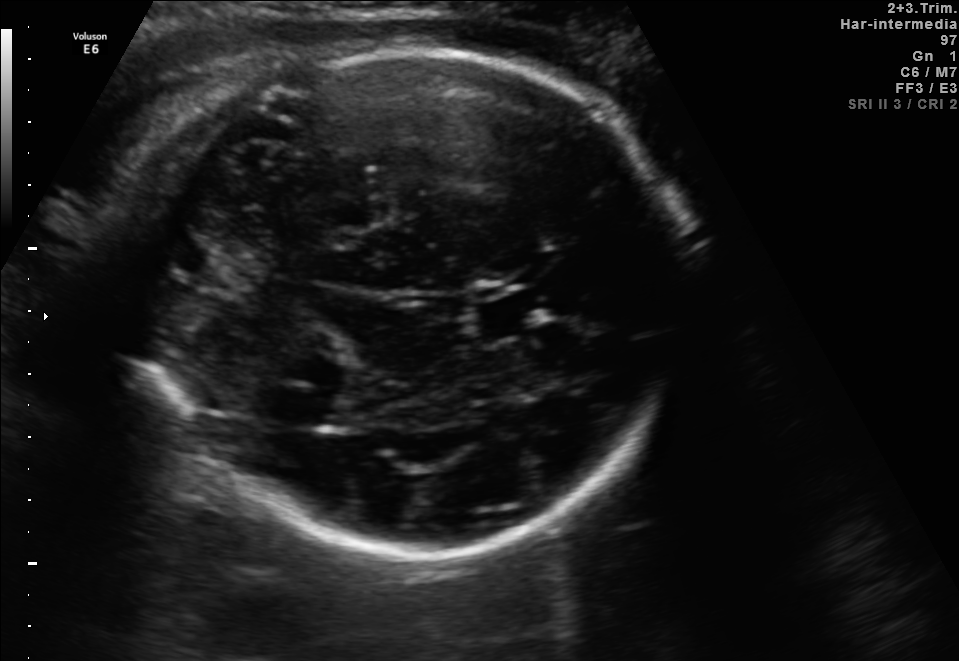
Fetal brain, trans-thalamic plane. Locate the fetal head.

Head: [139,46,678,563]